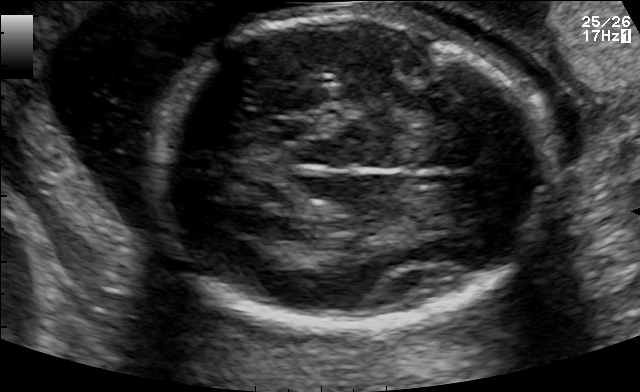
Fetal brain, trans-thalamic plane. Locate the fetal head.

Head: [153,18,553,326]